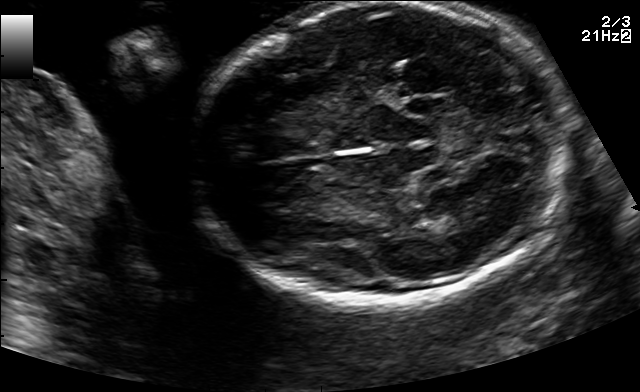
In this fetal brain, trans-thalamic plane, give the bounding box of the fetal head.

[192,3,573,301]